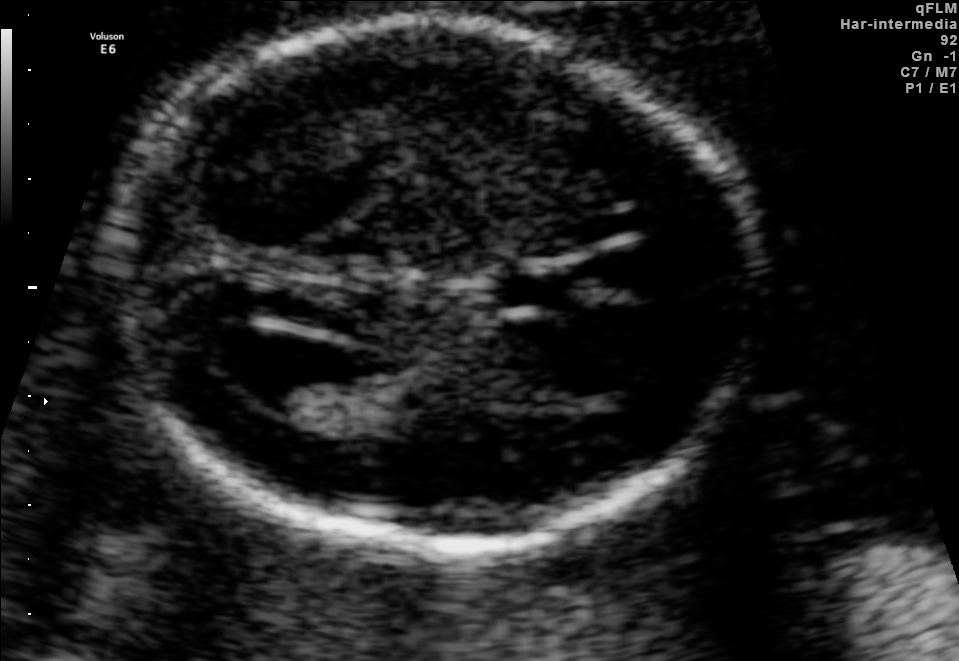
Fetal brain, trans-ventricular plane. Where is the lateral ventricle?

Lateral ventricle bounding box: [203,313,342,422]